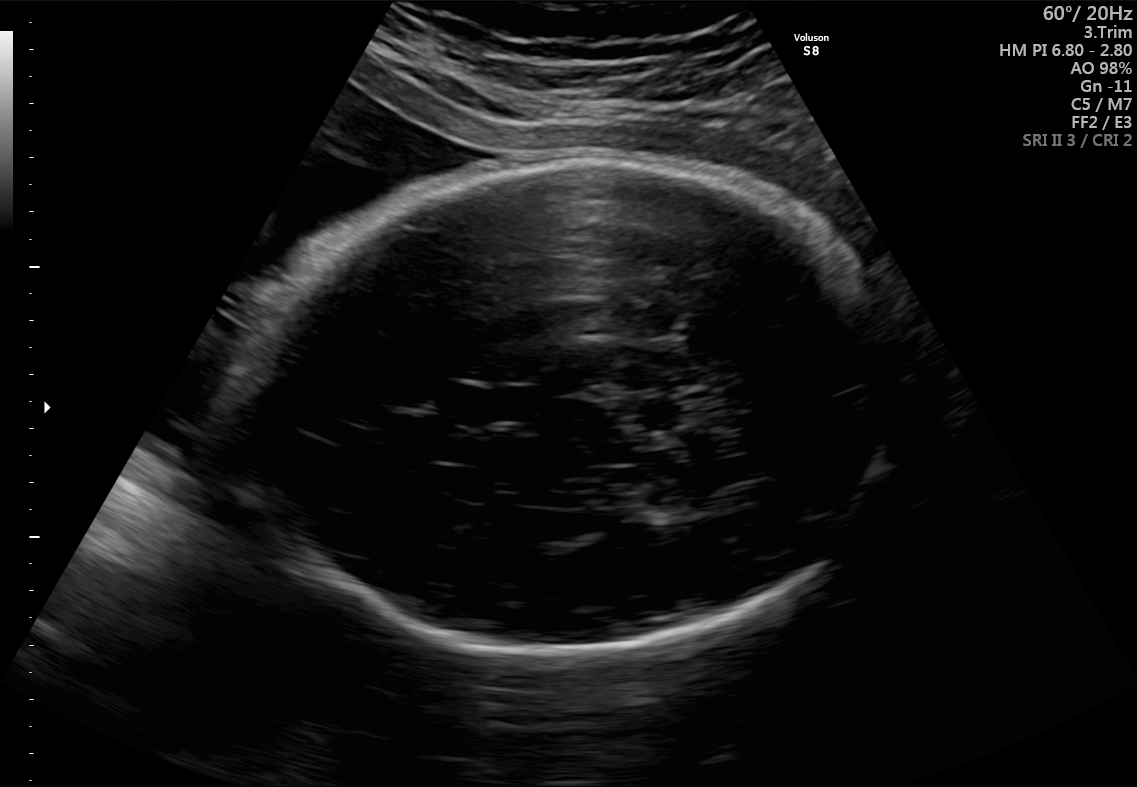
Fetal brain, trans-thalamic plane. Where is the fetal head?

Head bounding box: [225,154,909,662]